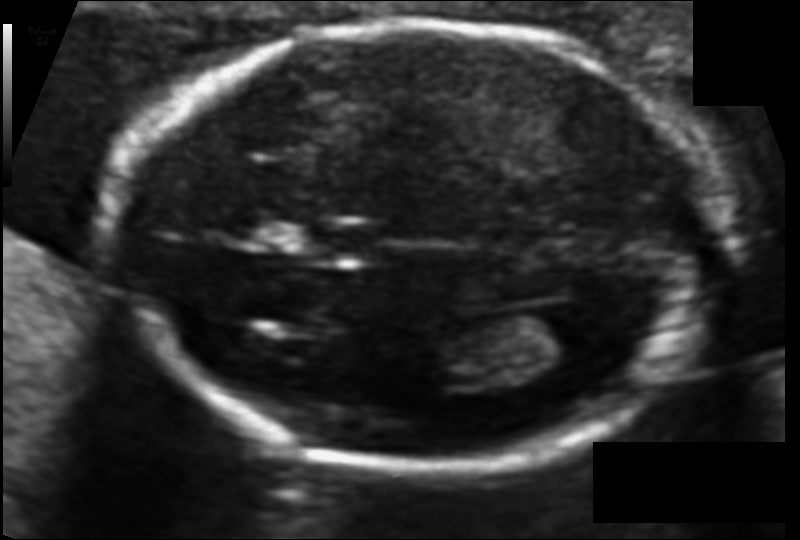
Fetal head ultrasound. Image width: 75.0 mm. Give [x1,y1,x2,y2] bounding boxes for each visible structure among: fetal head, CSP, LV.

Head: [124,23,717,466]
CSP: [312,224,385,259]
Lateral ventricle: [513,294,604,369]